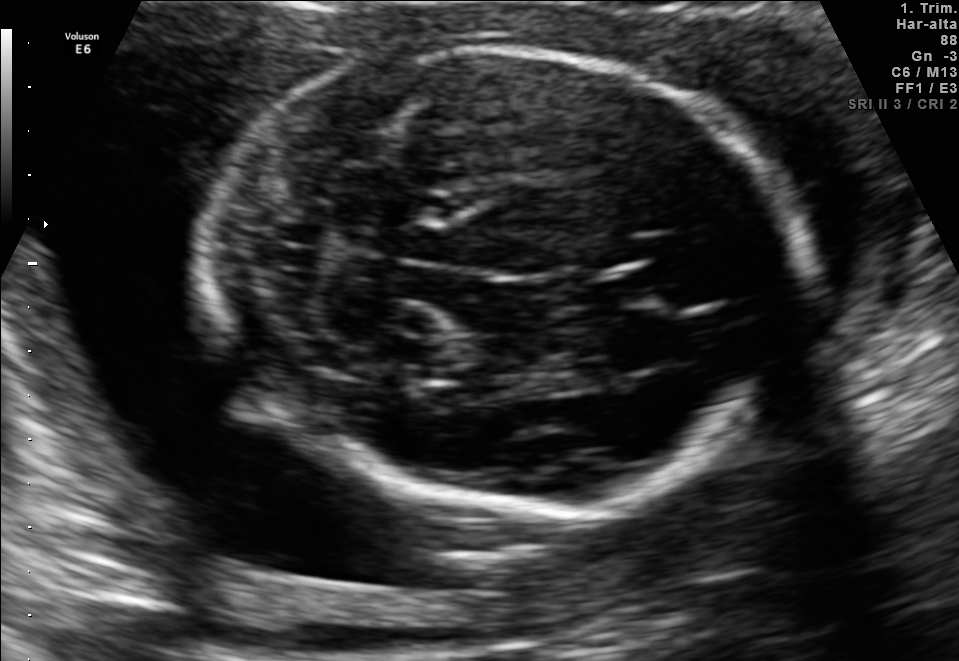
Fetal brain, trans-cerebellum plane. Where is the fetal head?

Head bounding box: [200,50,793,505]